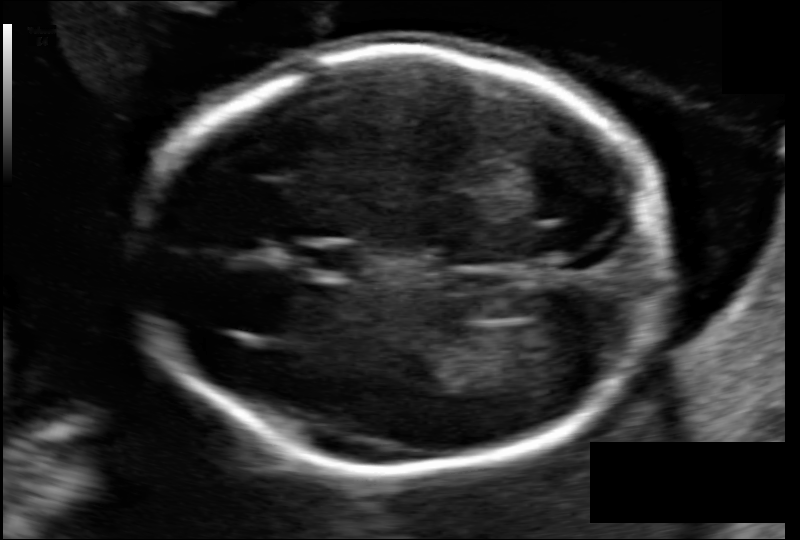
In this fetal head ultrasound, give bounding boxes for the head outline, cavum septum pellucidum (CSP), and lateral ventricle (LV), where visible. Image width: 82.2 mm.

Head: [144,48,666,472]
CSP: [296,246,354,272]